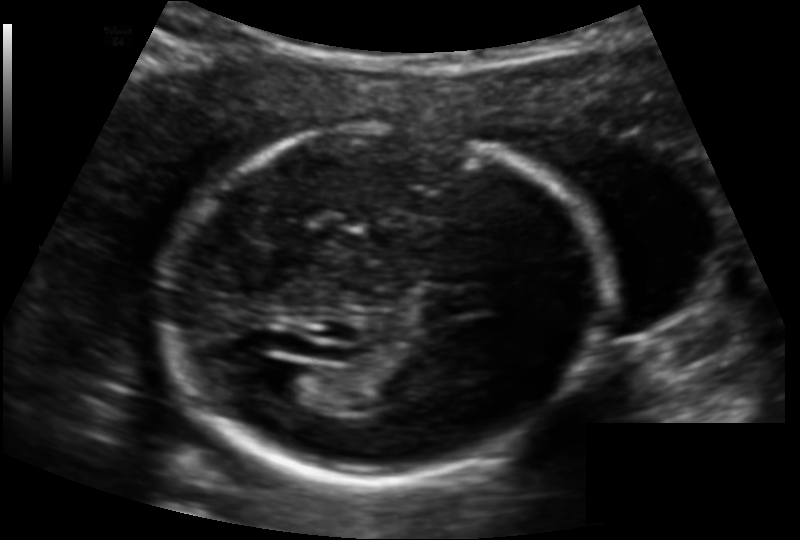
Estimate the fetal head circumference from this 2D ultrasound. Image width: 105.9 mm.

Head circumference: 176.4 mm.